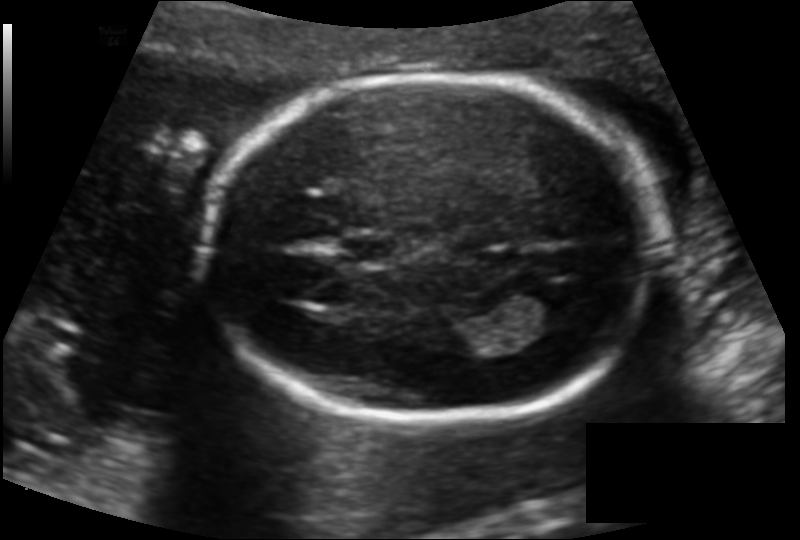
Estimate the fetal head circumference from this 2D ultrasound. Image width: 104.1 mm.

Head circumference: 172.0 mm.